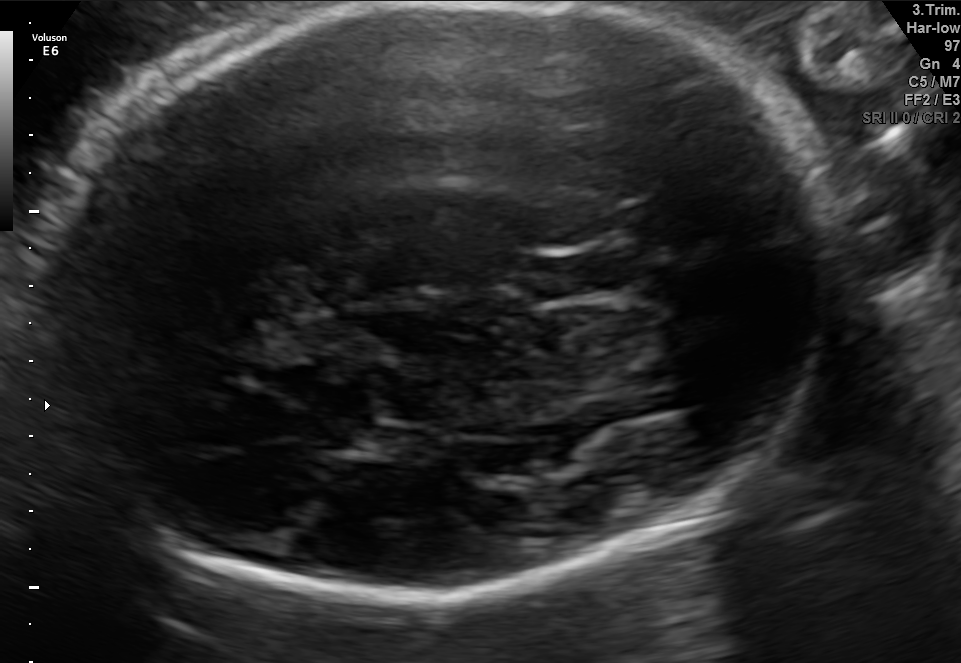
In this fetal brain, trans-thalamic plane, give the bounding box of the fetal head.

[37,3,840,596]